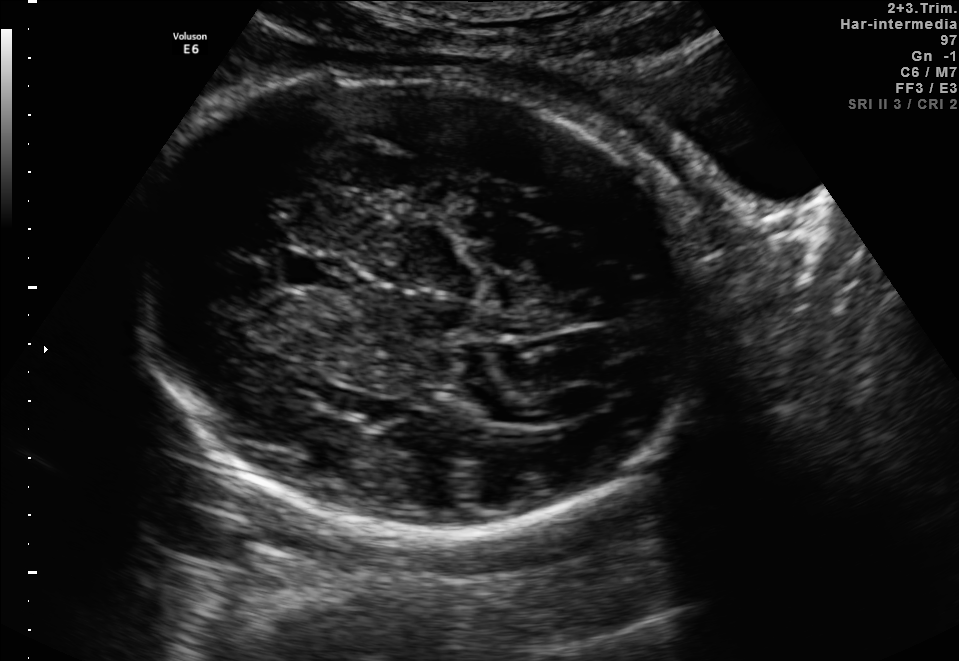
In this fetal brain, trans-thalamic plane, give the bounding box of the fetal head.

[122,60,701,535]